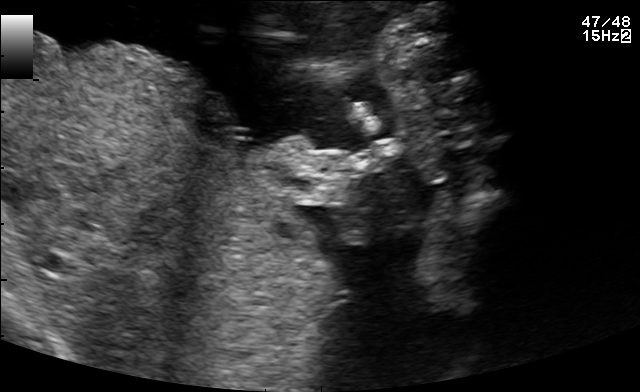
This is a 2D ultrasound frame. Does it show fetal abdomen, fetal brain, fetal femur, fetal thorax, maternal cervix, or other? If it's fetal brain and one of the three standard brain planes (trans-thalamic, trans-cerebellum, trans-ventricular), name which.

Other